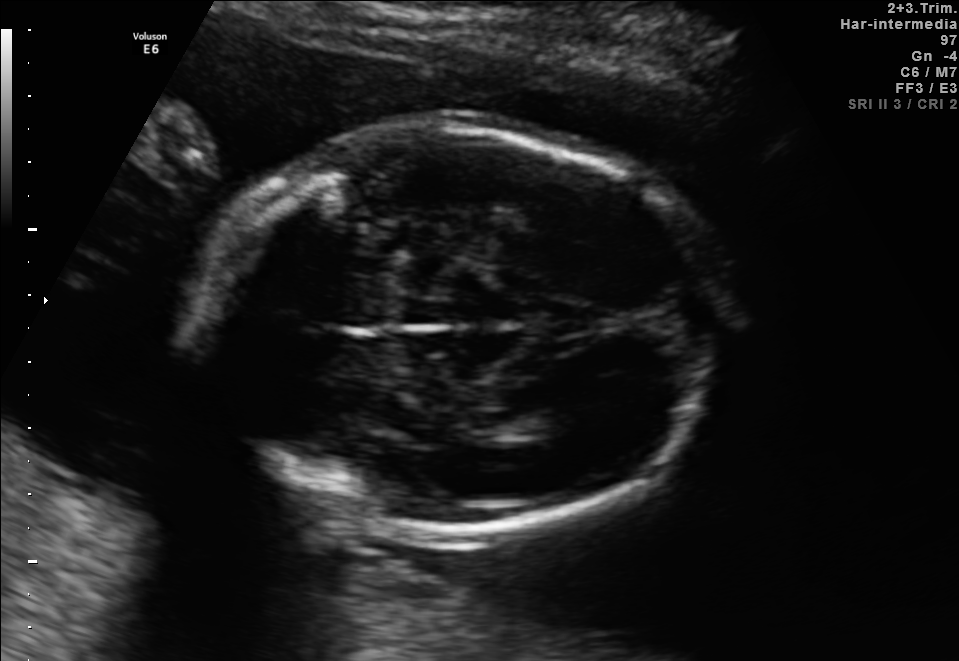
Fetal brain, trans-thalamic plane. Locate the fetal head and, if visible, the cavum septum pellucidum (CSP) and lateral ventricle (LV). Give bounding boxes as [x1,y1,x2,y2].

Head: [190,128,719,533]
Lateral ventricle: [500,405,577,439]